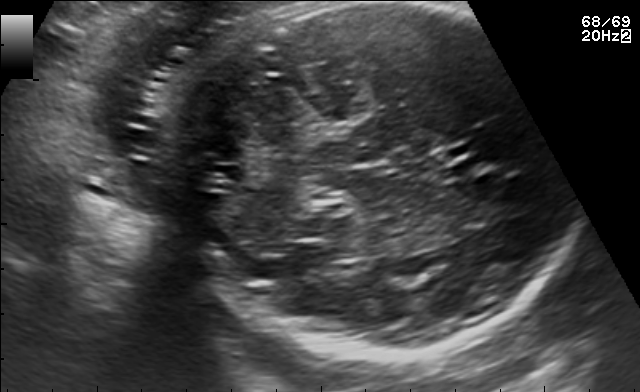
Fetal brain, trans-cerebellum plane. Where is the fetal head?

Head bounding box: [151,7,563,358]